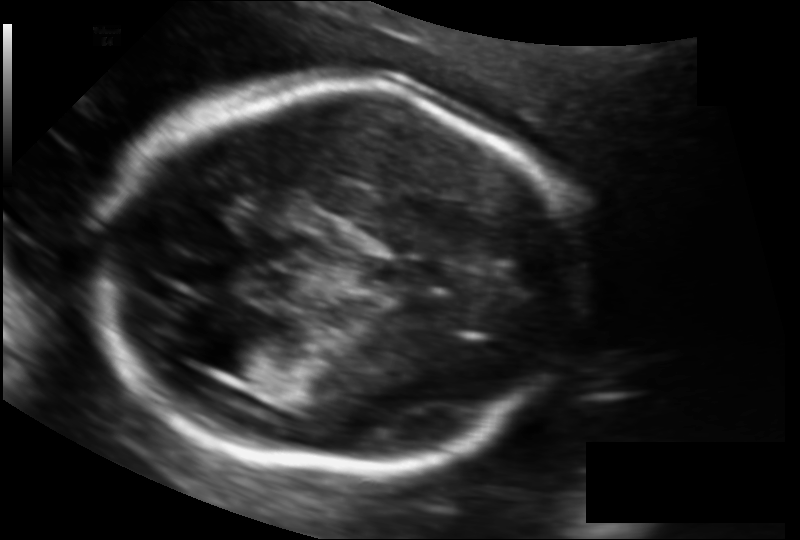
Estimate the fetal head circumference from this 2D ultrasound. Image width: 96.6 mm.

Head circumference: 169.3 mm.